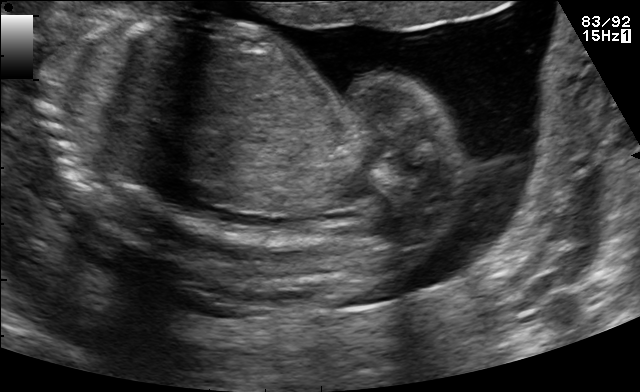
This is a 2D ultrasound frame. Does it show fetal abdomen, fetal brain, fetal femur, fetal thorax, maternal cervix, or other? If it's fetal brain and one of the three standard brain planes (trans-thalamic, trans-cerebellum, trans-ventricular), name which.

Other